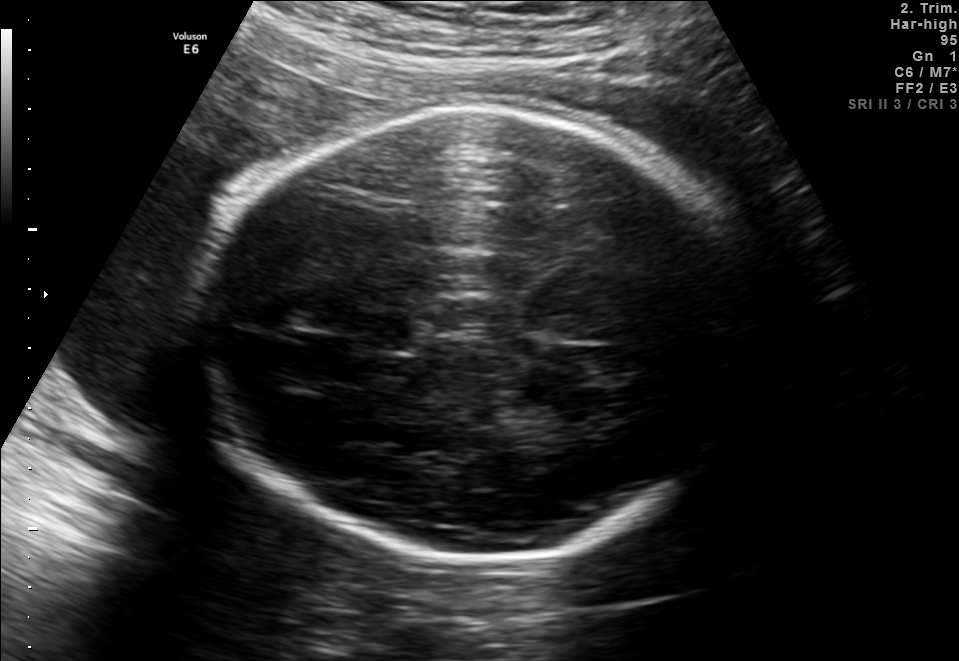
In this fetal brain, trans-thalamic plane, give the bounding box of the cavum septum pellucidum.

[355,313,411,352]